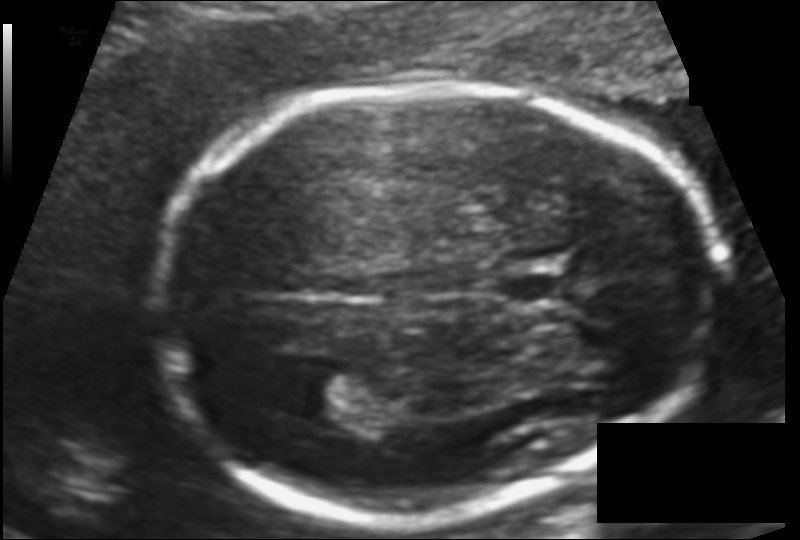
Fetal head ultrasound. Image width: 87.8 mm. Locate the lateral ventricle.

Lateral ventricle: [282,365,367,423]